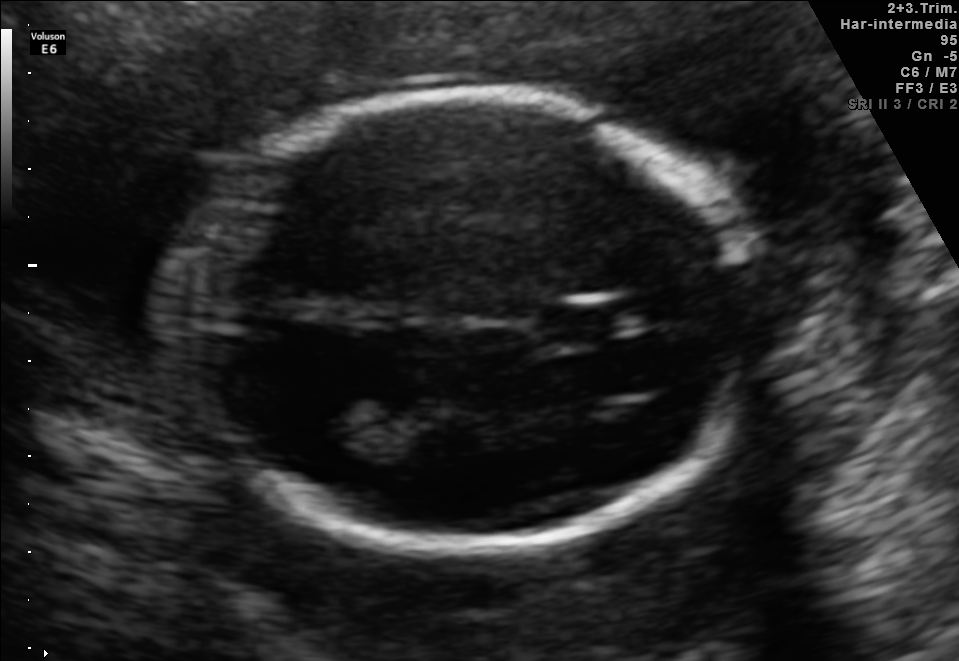
Fetal brain, trans-thalamic plane. Locate the cavum septum pellucidum.

CSP: [539,299,623,345]